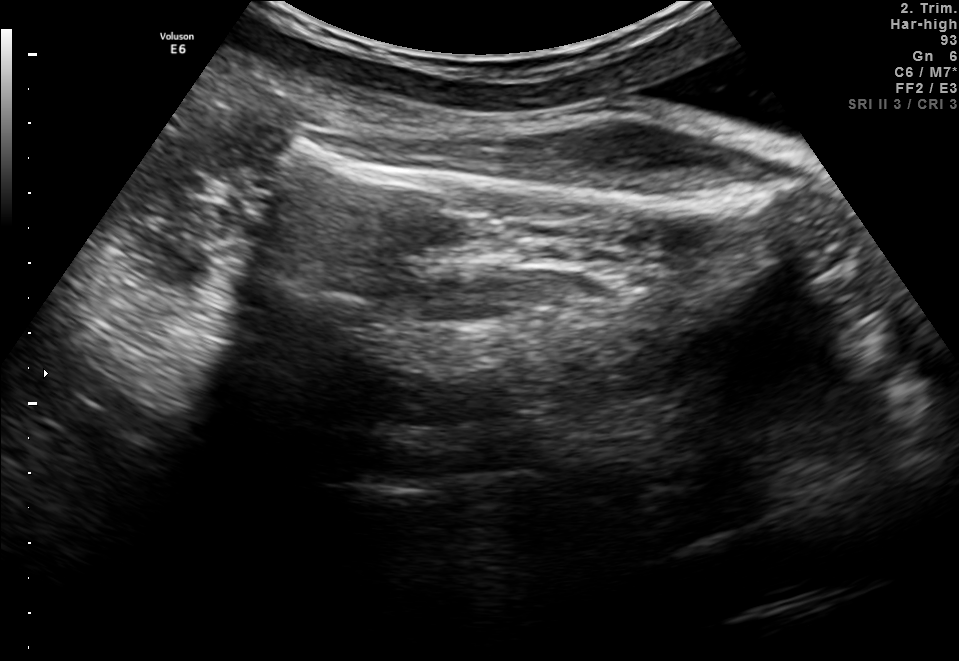
Classify this ultrasound image as one of these — fetal abdomen, fetal brain, fetal femur, fetal thorax, maternal cervix, or other. If it's fetal brain and one of the three standard brain planes (trans-thalamic, trans-cerebellum, trans-ventricular), name which.

Fetal femur